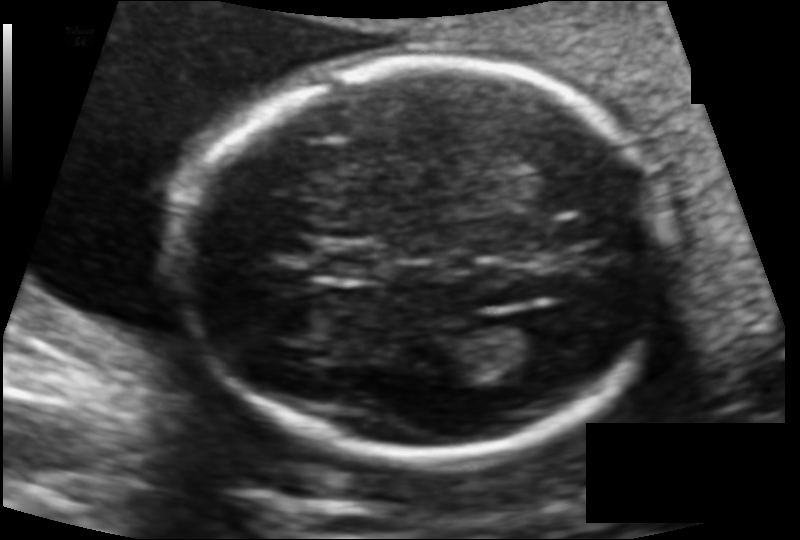
Fetal head ultrasound. Image width: 91.4 mm. Locate the fetal head and, if visible, the cavum septum pellucidum (CSP) and lateral ventricle (LV). Give bounding boxes as [x1,y1,x2,y2].

Head: [184,60,671,461]
CSP: [311,239,386,283]
Lateral ventricle: [478,312,564,376]